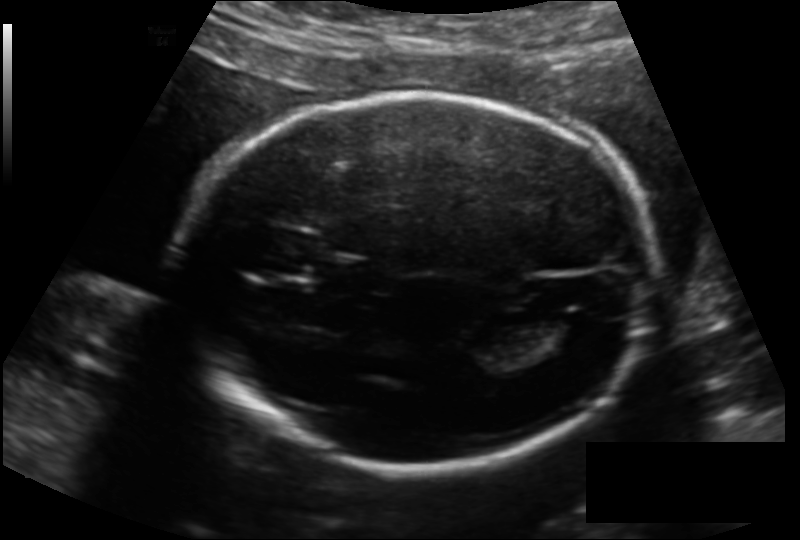
Estimate the fetal head circumference from this 2D ultrasound. Image width: 120.8 mm.

Head circumference: 208.9 mm.